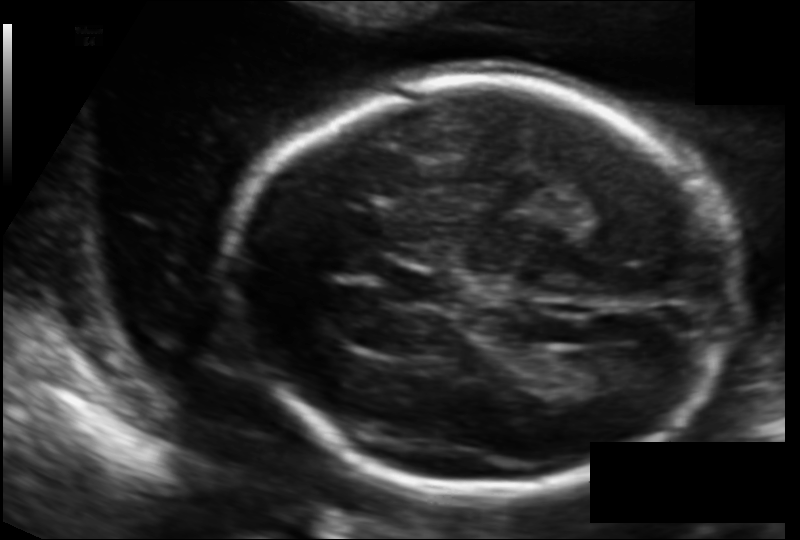
Fetal head ultrasound. Image width: 100.4 mm. Locate the fetal head and, if visible, the cavum septum pellucidum (CSP) and lateral ventricle (LV). Give bounding boxes as [x1,y1,x2,y2].

Head: [225,78,737,494]
CSP: [383,260,463,316]
Lateral ventricle: [565,348,640,394]